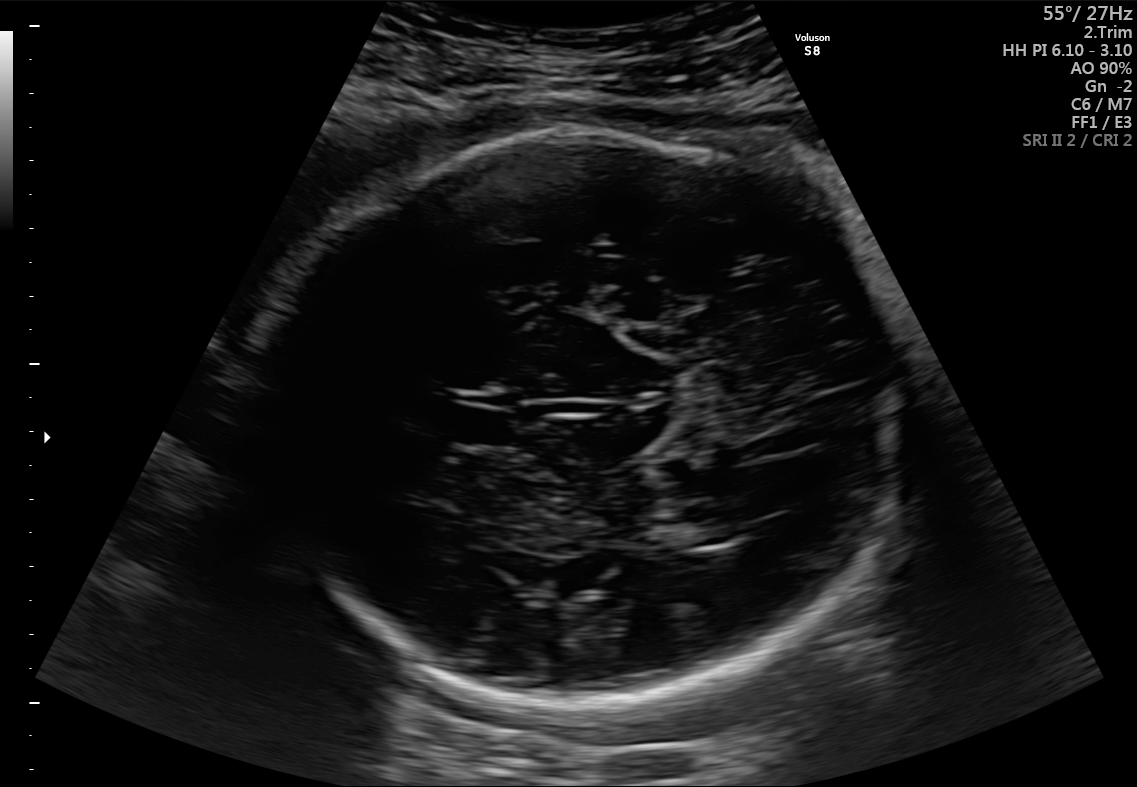
Fetal brain, trans-thalamic plane. Locate the lateral ventricle.

Lateral ventricle: [652,510,740,552]